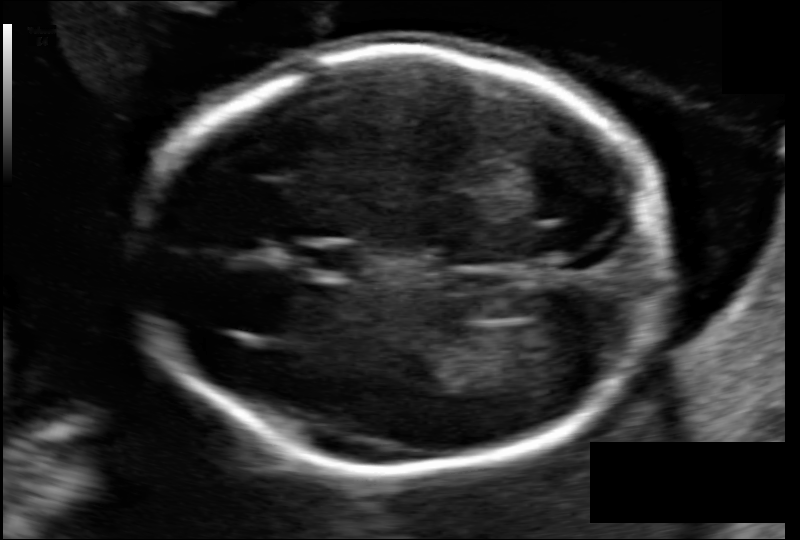
In this fetal head ultrasound, give the bounding box of the cavum septum pellucidum. Image width: 82.2 mm.

[296,246,354,272]